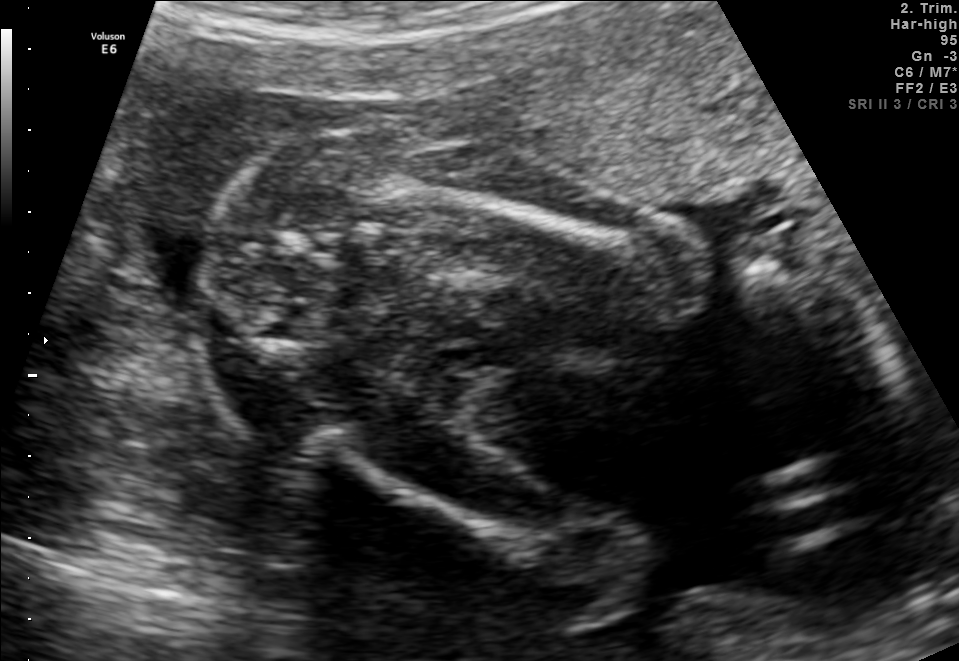
Classify this ultrasound image as one of these — fetal abdomen, fetal brain, fetal femur, fetal thorax, maternal cervix, or other. If it's fetal brain and one of the three standard brain planes (trans-thalamic, trans-cerebellum, trans-ventricular), name which.

Fetal femur